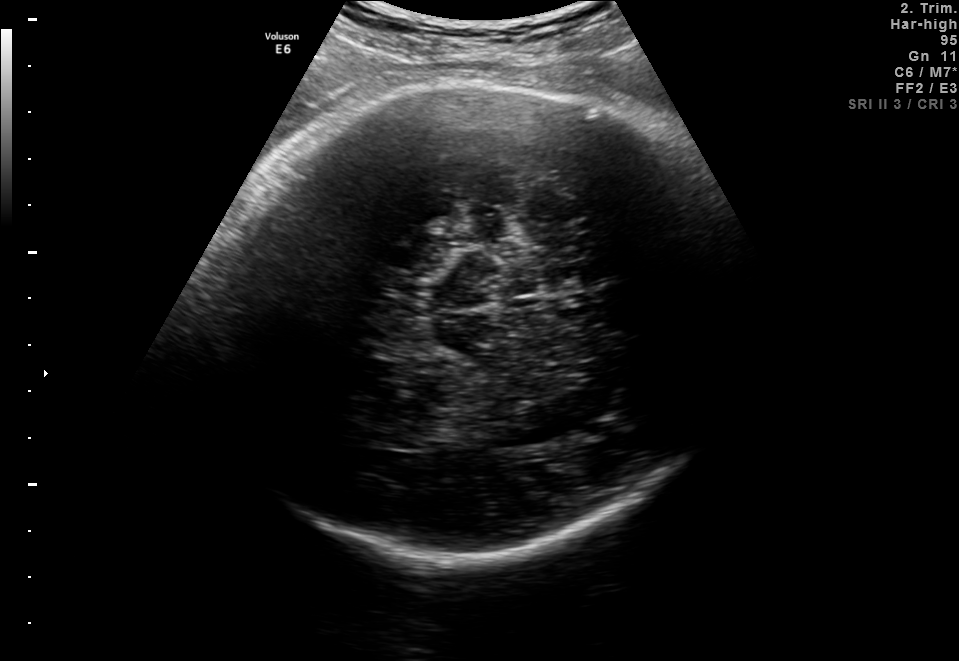
Fetal brain, trans-thalamic plane. Locate the fetal head and, if visible, the cavum septum pellucidum (CSP) and lateral ventricle (LV). Give bounding boxes as [x1,y1,x2,y2].

Head: [202,83,739,554]